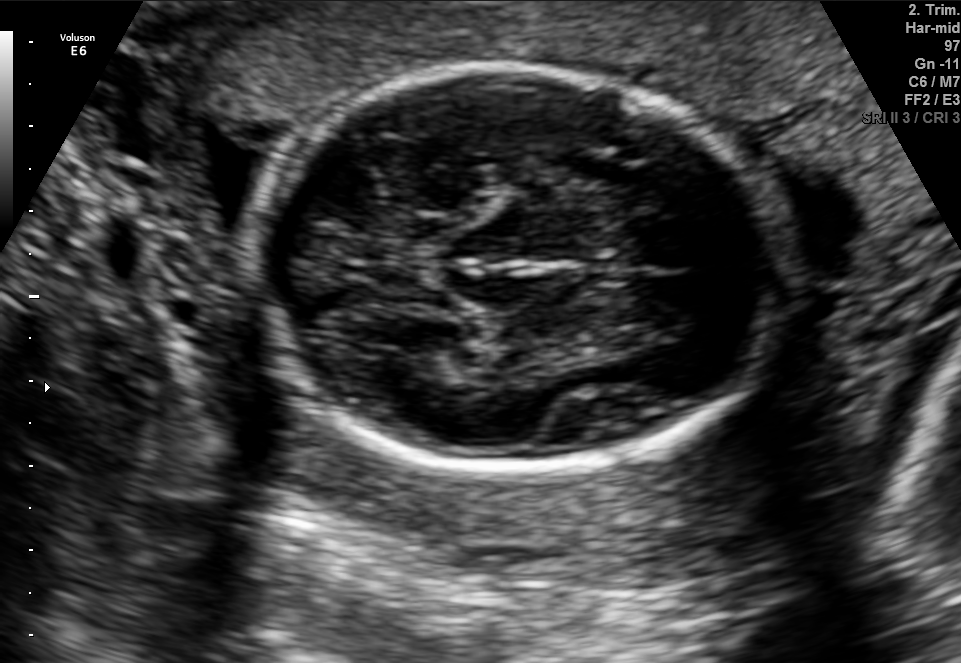
In this fetal brain, trans-thalamic plane, give the bounding box of the fetal head.

[254,68,776,468]